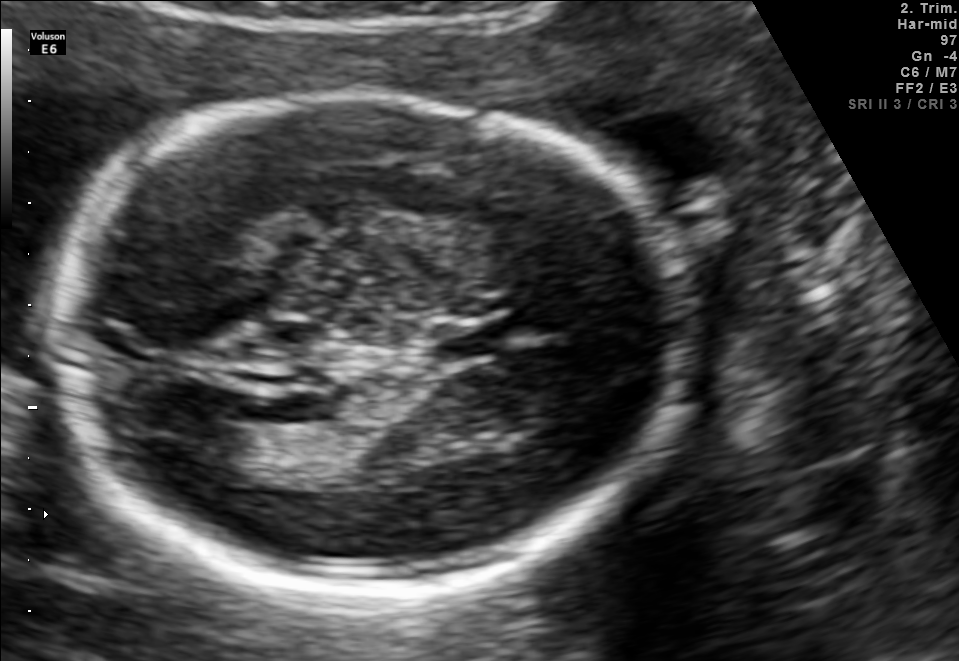
In this fetal brain, trans-thalamic plane, give the bounding box of the cavum septum pellucidum.

[431,320,499,363]